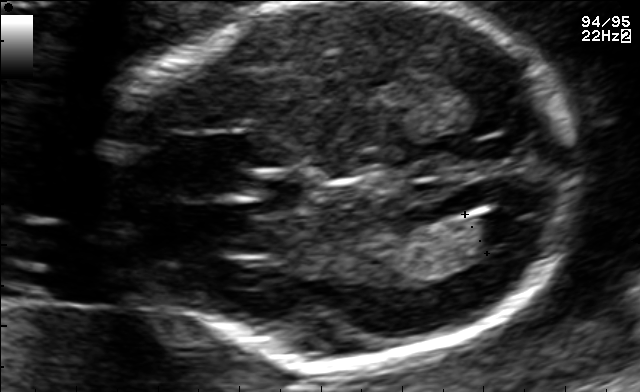
Fetal brain, trans-ventricular plane. Where is the fetal head?

Head bounding box: [94,1,595,377]